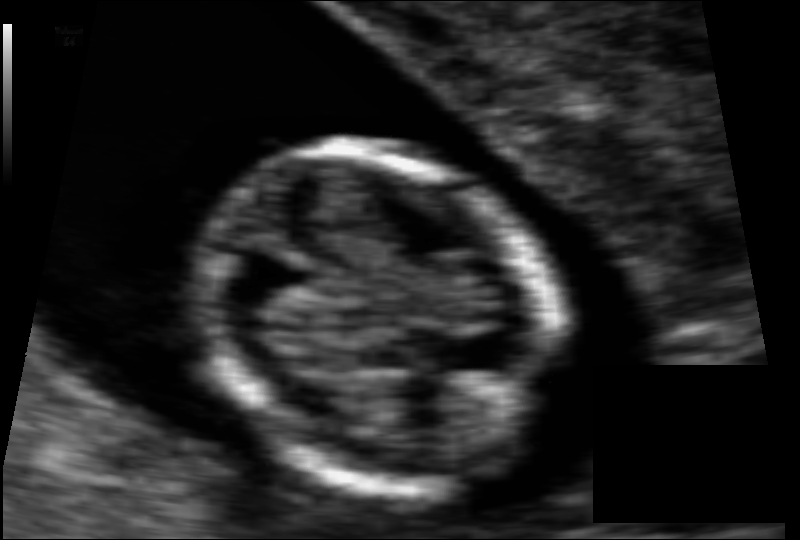
In this fetal head ultrasound, give the bounding box of the fetal head. Image width: 49.4 mm.

[198,142,561,493]